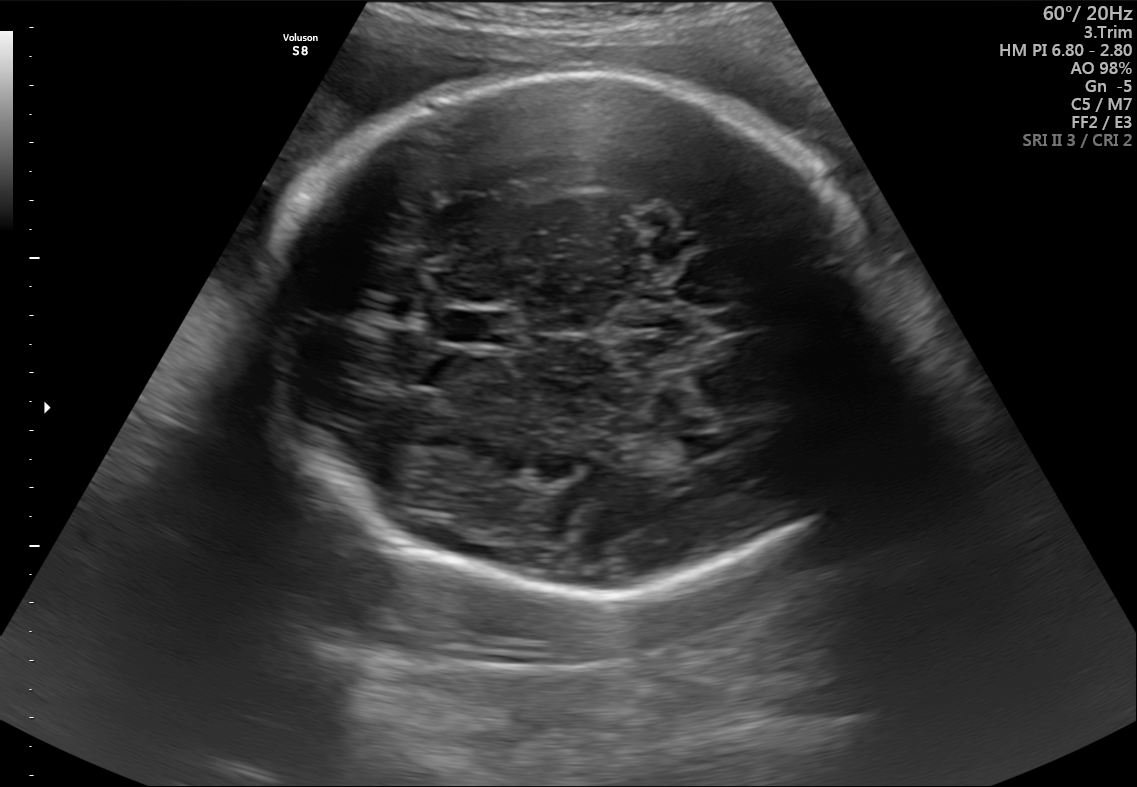
Fetal brain, trans-thalamic plane. Where is the fetal head?

Head bounding box: [269,71,903,599]